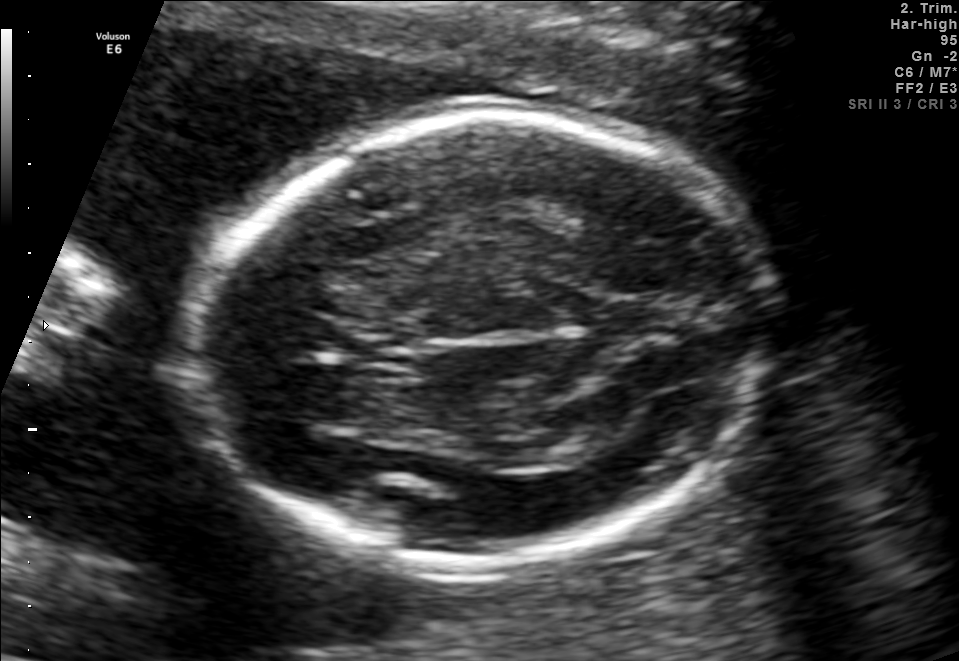
Classify this ultrasound image as one of these — fetal abdomen, fetal brain, fetal femur, fetal thorax, maternal cervix, or other. If it's fetal brain and one of the three standard brain planes (trans-thalamic, trans-cerebellum, trans-ventricular), name which.

Fetal brain (trans-thalamic plane)